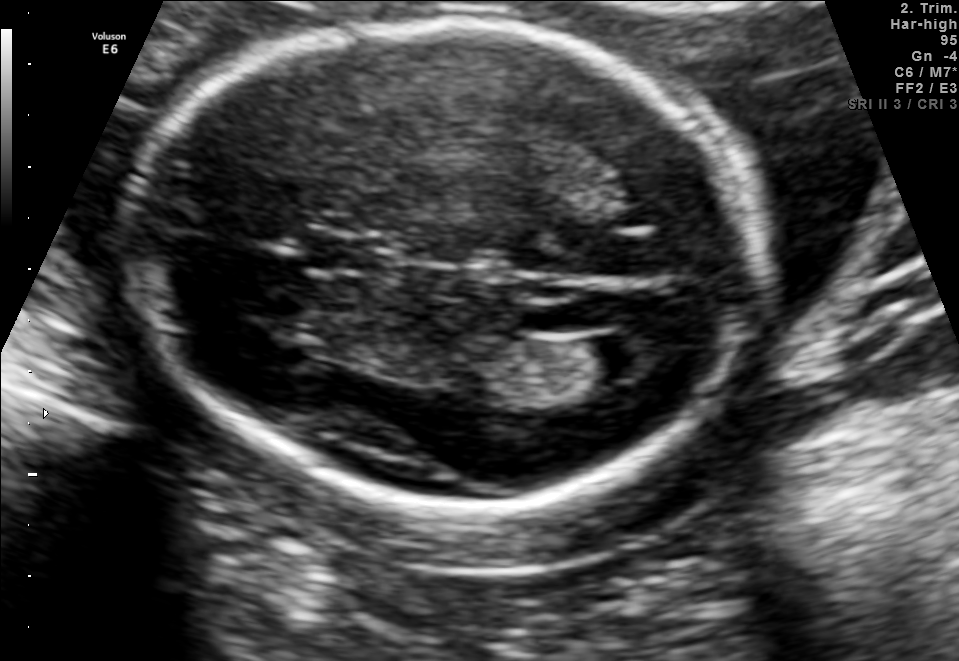
Fetal brain, trans-ventricular plane. Where is the cavum septum pellucidum?

CSP bounding box: [297,223,402,287]